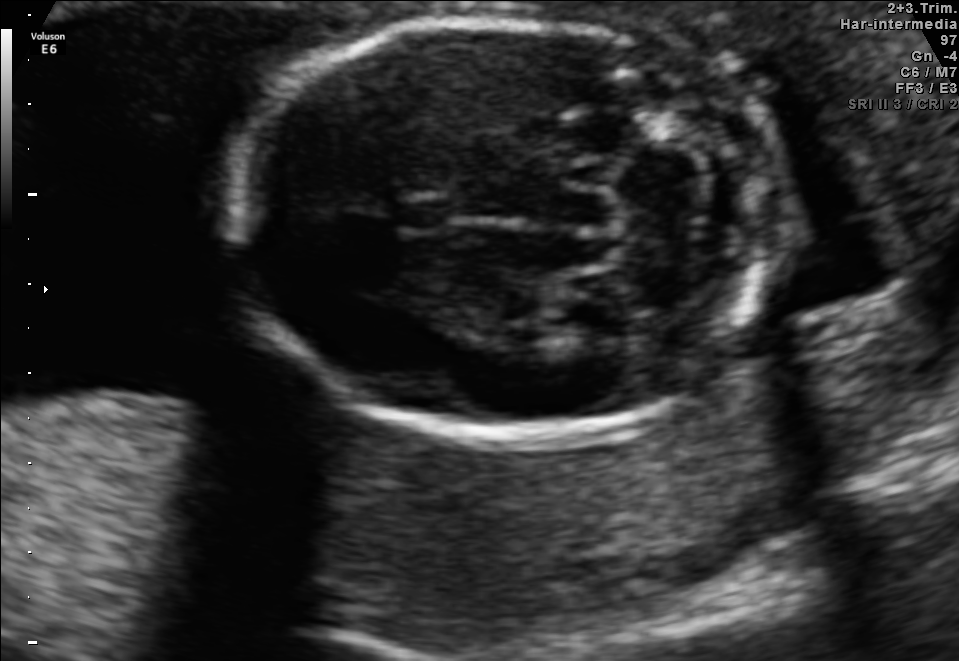
Fetal brain, trans-cerebellum plane. Where is the fetal head?

Head bounding box: [231,18,768,443]